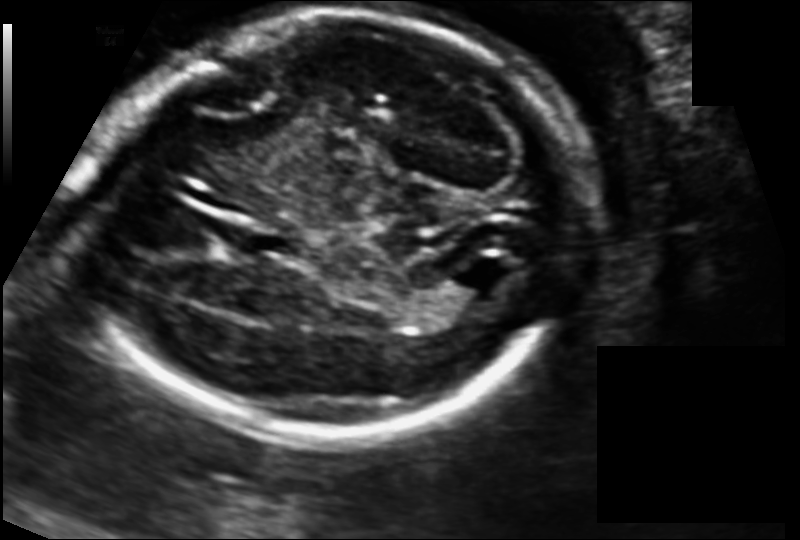
From this fetal ultrasound, estimate the head circumference (image width 100.4 mm).

Head circumference: 184.5 mm.